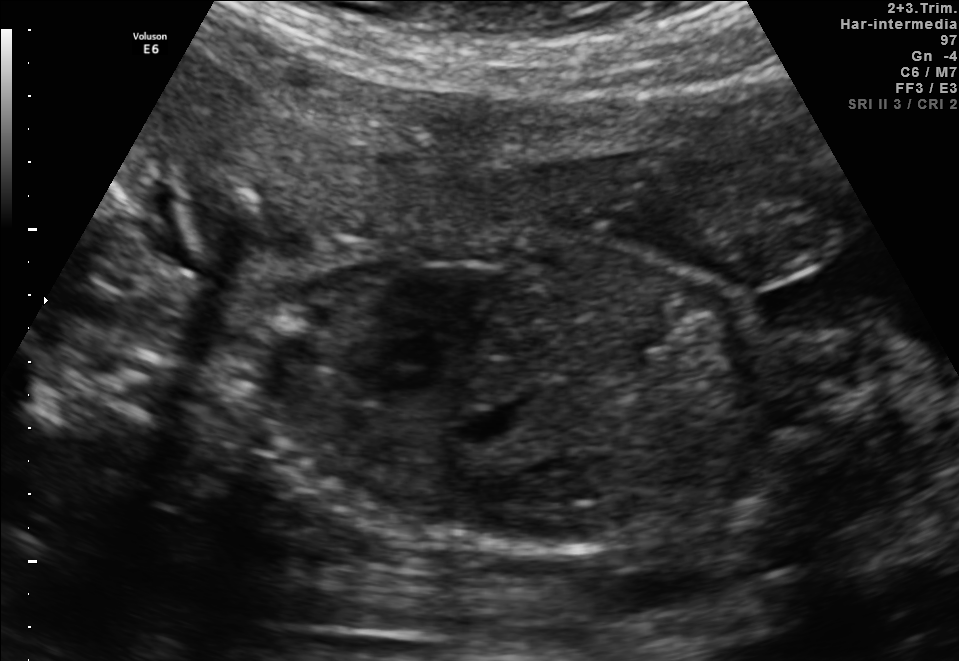
Identify the standard plane in this ultrasound image: fetal abdomen, fetal brain, fetal femur, fetal thorax, maternal cervix, or other. If it's fetal brain and one of the three standard brain planes (trans-thalamic, trans-cerebellum, trans-ventricular), name which.

Other